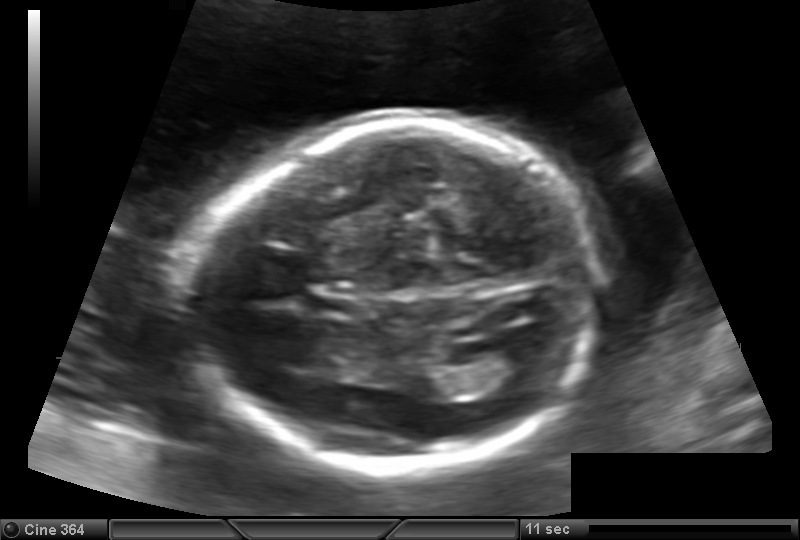
Measure the fetal head circumference shown in this ultrasound image. Image width: 115.2 mm.

Head circumference: 178.3 mm.